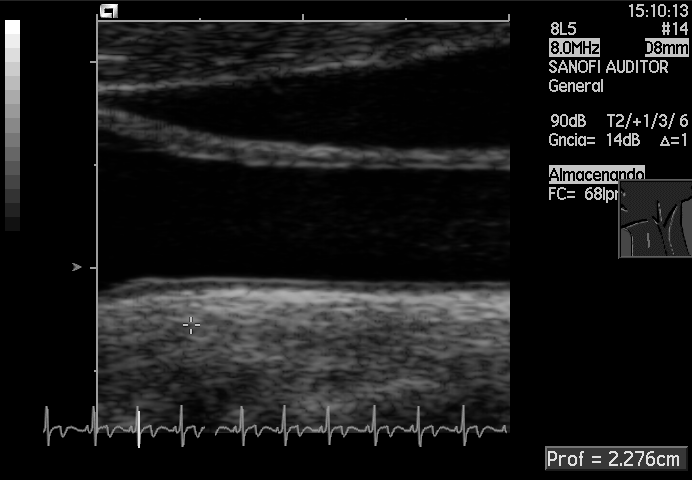
Identify the standard plane in this ultrasound image: fetal abdomen, fetal brain, fetal femur, fetal thorax, maternal cervix, or other. If it's fetal brain and one of the three standard brain planes (trans-thalamic, trans-cerebellum, trans-ventricular), name which.

Other